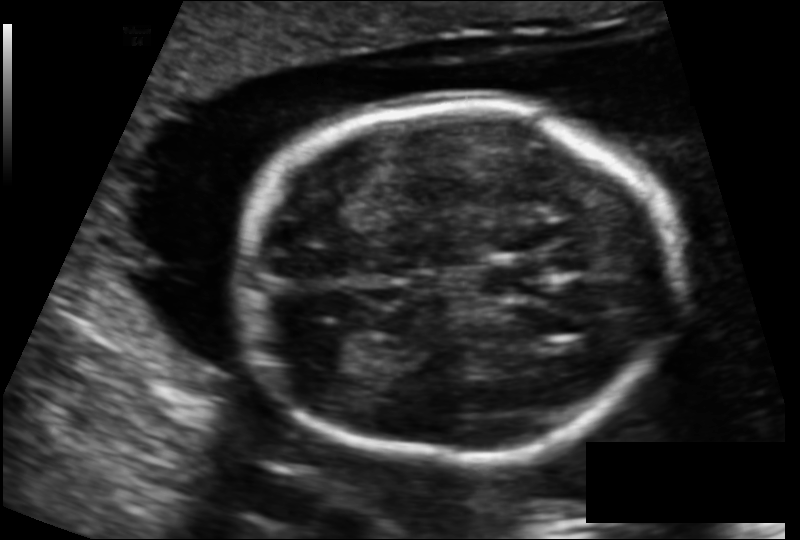
Fetal head ultrasound. Image width: 104.4 mm. Where is the lateral ventricle?

Lateral ventricle bounding box: [294,319,388,377]